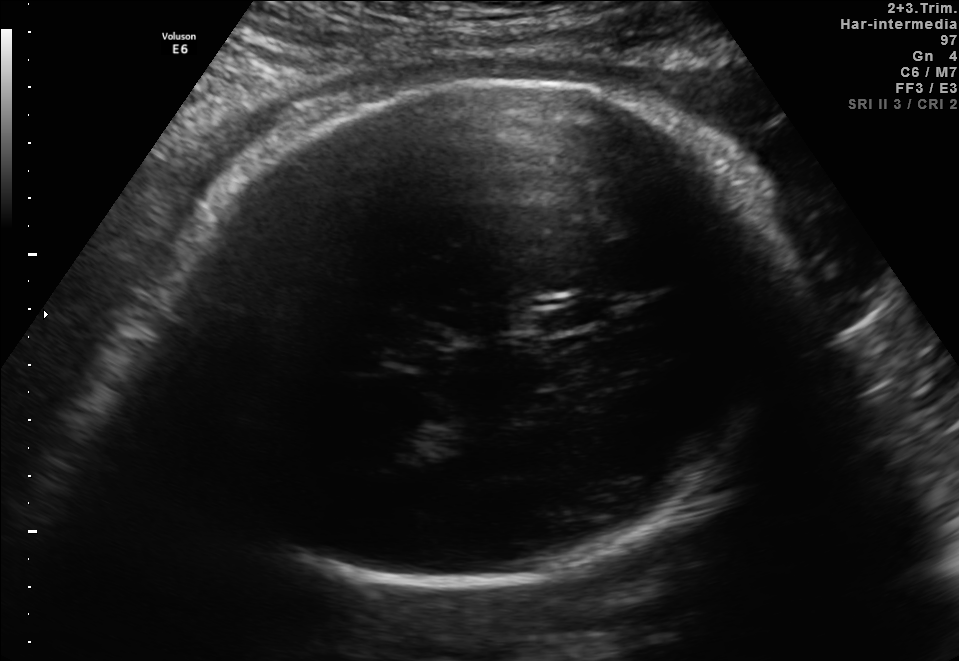
In this fetal brain, trans-thalamic plane, give the bounding box of the cavum septum pellucidum.

[529,300,601,336]